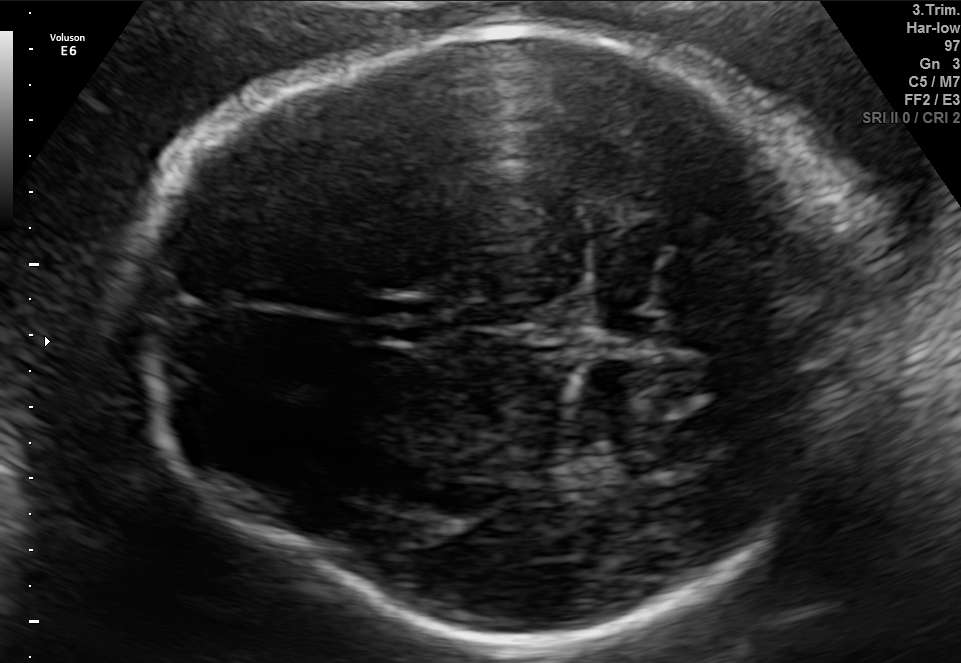
In this fetal brain, trans-thalamic plane, give bounding boxes for the head outline, cavum septum pellucidum (CSP), and lateral ventricle (LV), where visible.

Head: [122,26,903,645]